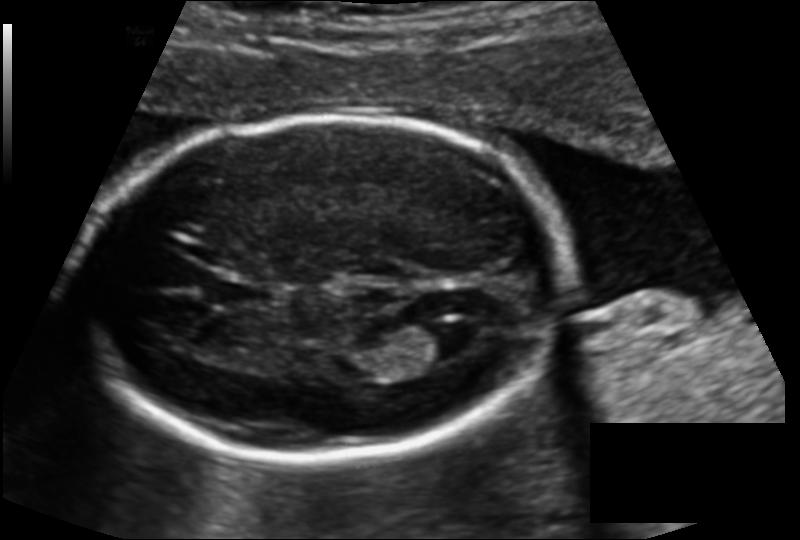
Fetal head ultrasound. Image width: 109.1 mm. Give [x1,y1,x2,y2] bounding boxes for each visible structure among: fetal head, CSP, LV.

Head: [74,114,562,462]
CSP: [207,274,272,312]
Lateral ventricle: [407,315,477,367]